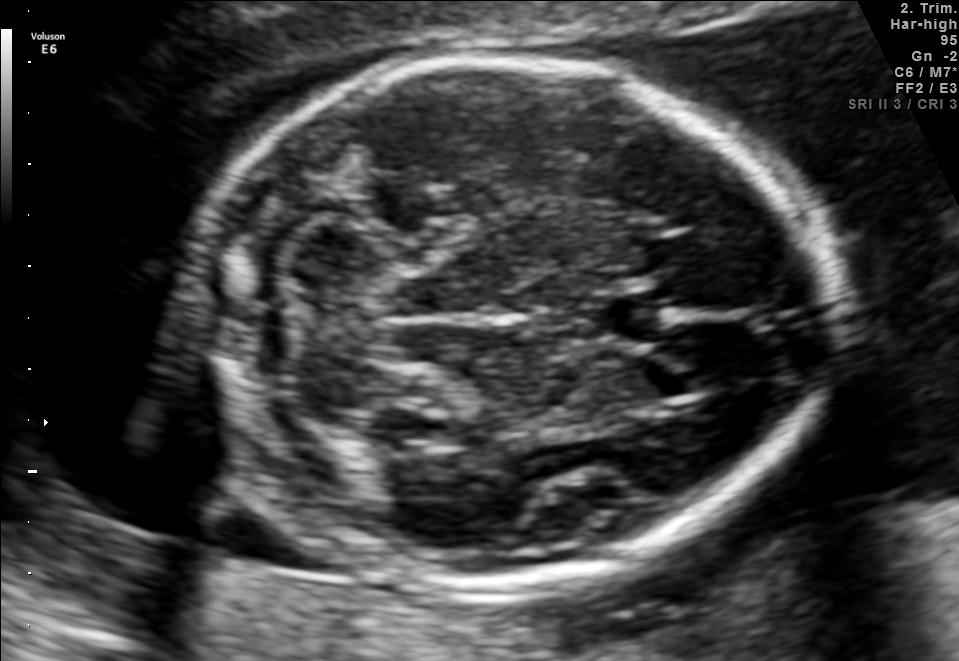
Fetal brain, trans-cerebellum plane. Locate the fetal head.

Head: [180,60,829,589]